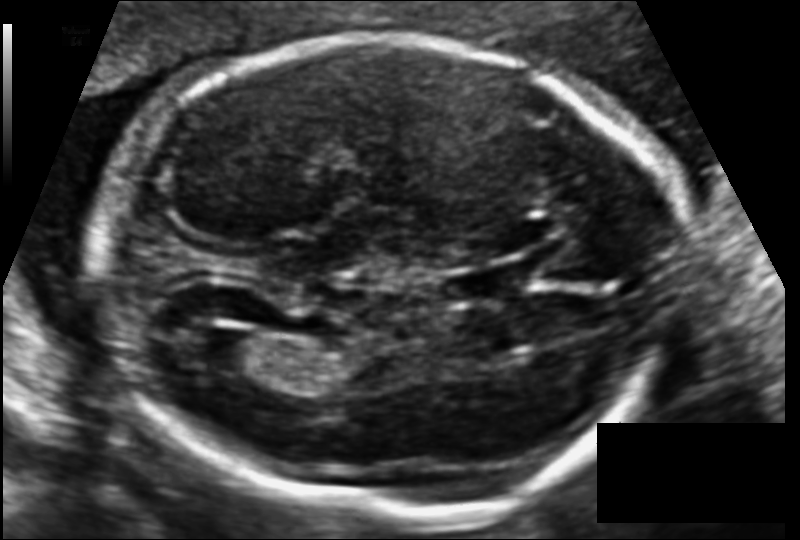
Measure the fetal head circumference shown in this ultrasound image. Image width: 92.7 mm.

Head circumference: 196.9 mm.